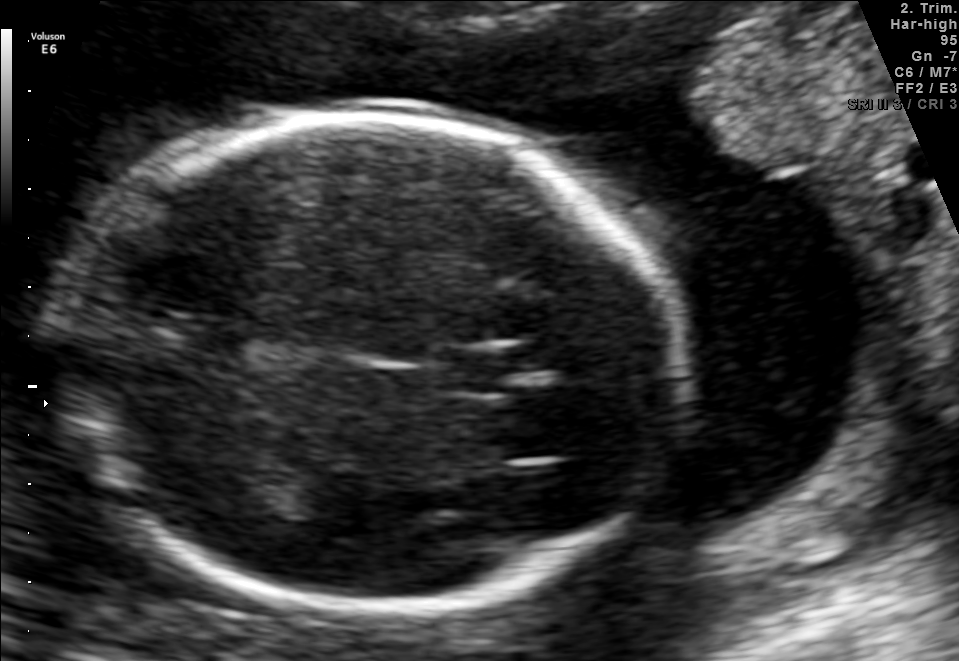
Fetal brain, trans-thalamic plane. Where is the cavum septum pellucidum?

CSP bounding box: [439,349,516,394]